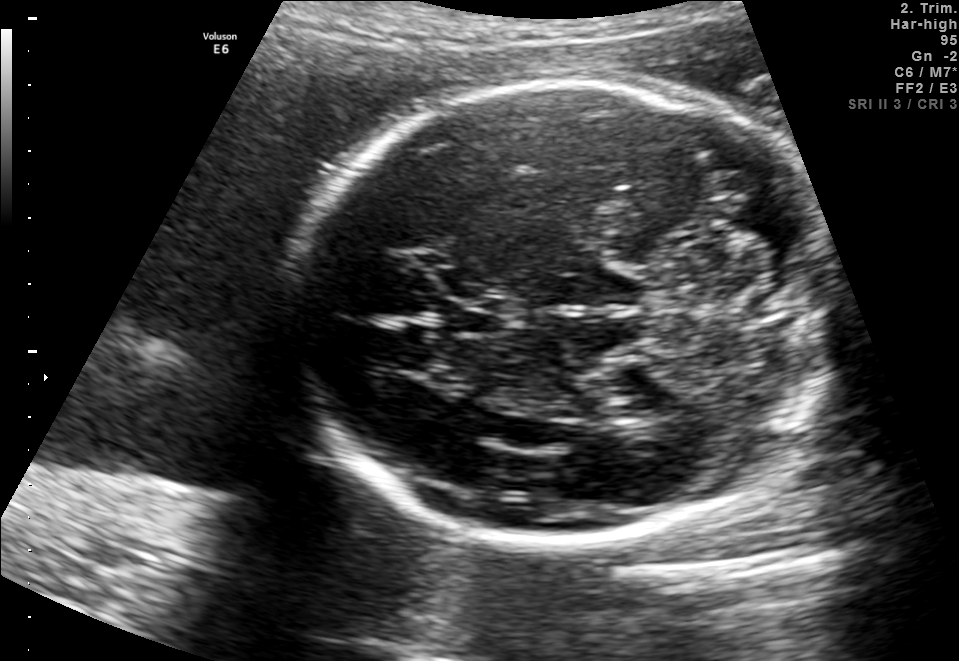
In this fetal brain, trans-cerebellum plane, give bounding boxes for the head outline, cavum septum pellucidum (CSP), and lateral ventricle (LV), where visible.

Head: [296,83,835,546]
CSP: [447,298,508,335]